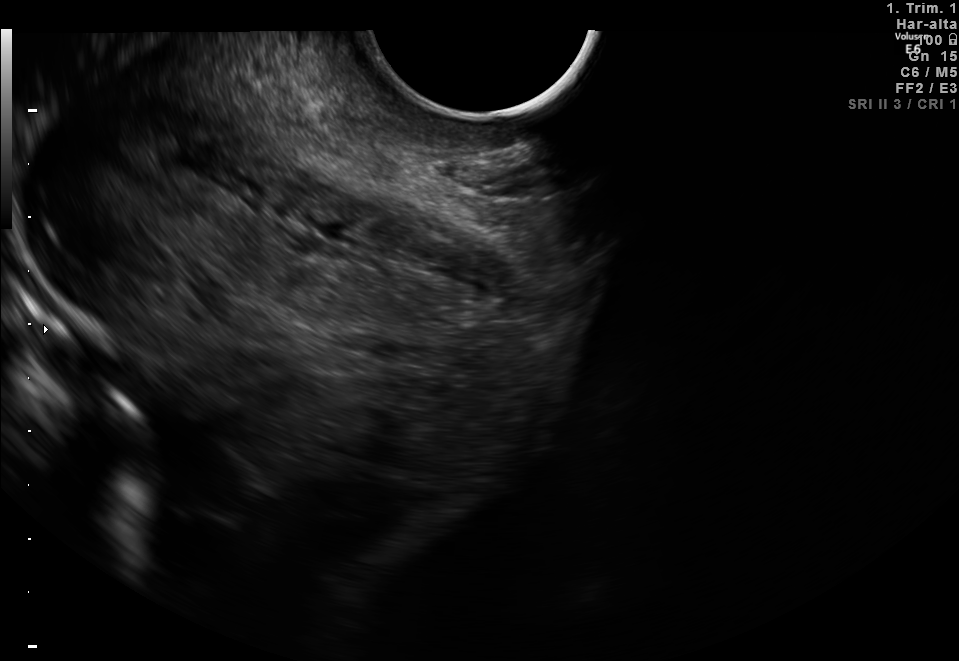
Identify the standard plane in this ultrasound image: fetal abdomen, fetal brain, fetal femur, fetal thorax, maternal cervix, or other. If it's fetal brain and one of the three standard brain planes (trans-thalamic, trans-cerebellum, trans-ventricular), name which.

Maternal cervix